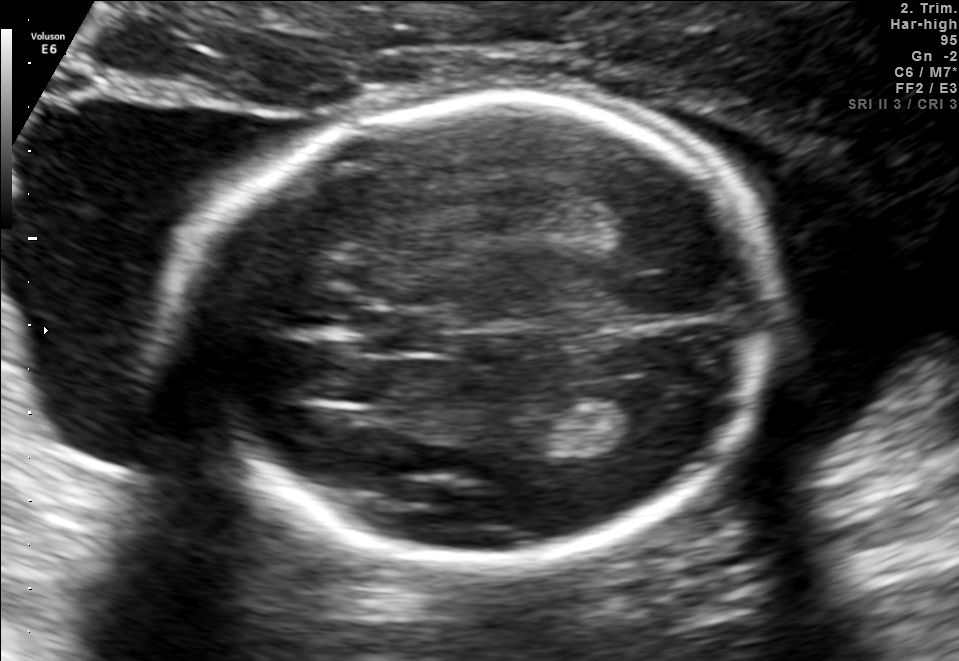
This is a 2D ultrasound frame. Does it show fetal abdomen, fetal brain, fetal femur, fetal thorax, maternal cervix, or other? If it's fetal brain and one of the three standard brain planes (trans-thalamic, trans-cerebellum, trans-ventricular), name which.

Fetal brain (trans-thalamic plane)